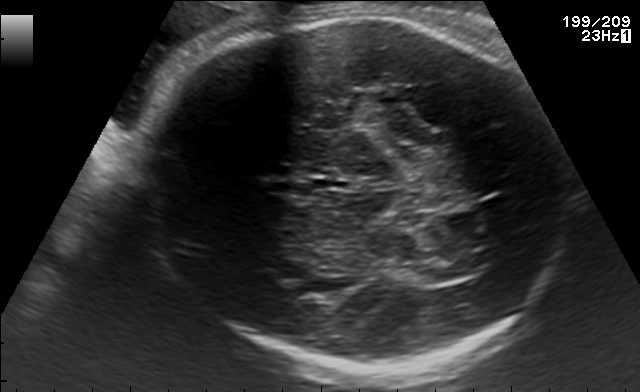
In this fetal brain, trans-thalamic plane, give bounding boxes for the head outline, cavum septum pellucidum (CSP), and lateral ventricle (LV), where visible.

Head: [146,14,565,372]
Lateral ventricle: [416,257,473,288]